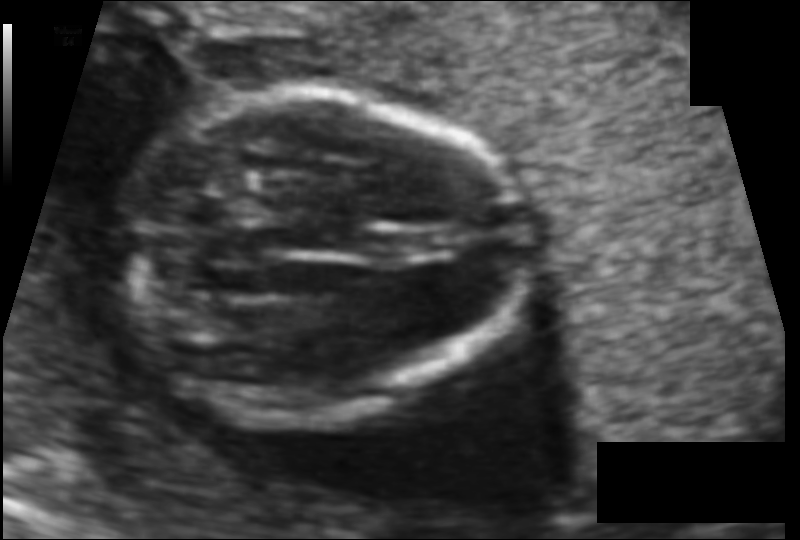
Fetal head ultrasound. Image width: 71.6 mm. Locate the cavum septum pellucidum.

CSP: [372,230,438,261]